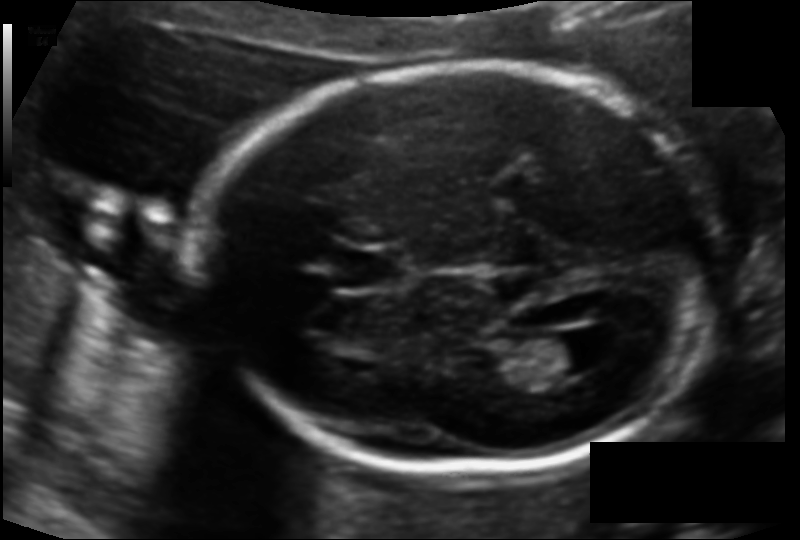
Estimate the fetal head circumference from this 2D ultrasound. Image width: 94.2 mm.

Head circumference: 177.4 mm.